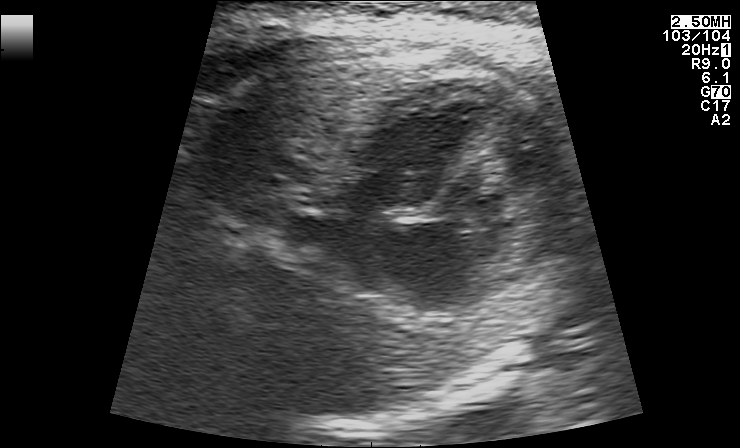
Classify this ultrasound image as one of these — fetal abdomen, fetal brain, fetal femur, fetal thorax, maternal cervix, or other. If it's fetal brain and one of the three standard brain planes (trans-thalamic, trans-cerebellum, trans-ventricular), name which.

Fetal thorax